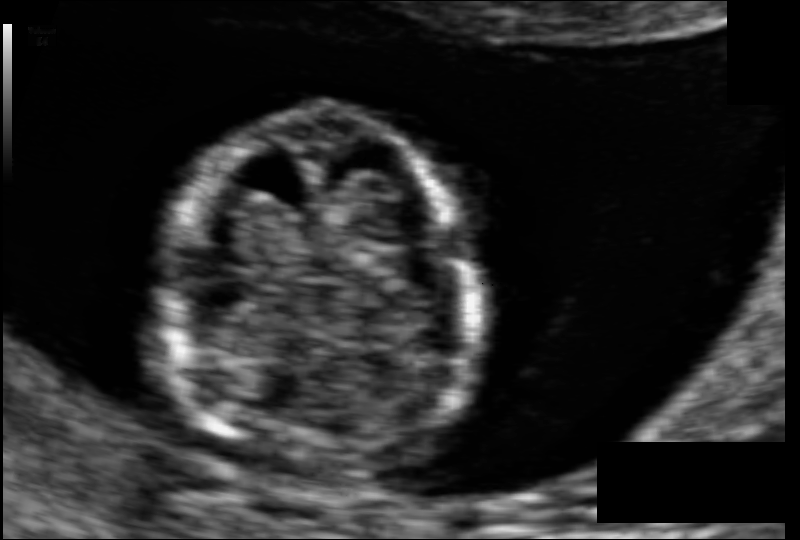
Fetal head ultrasound. Image width: 54.8 mm. Where is the fetal head?

Head bounding box: [166,113,481,484]